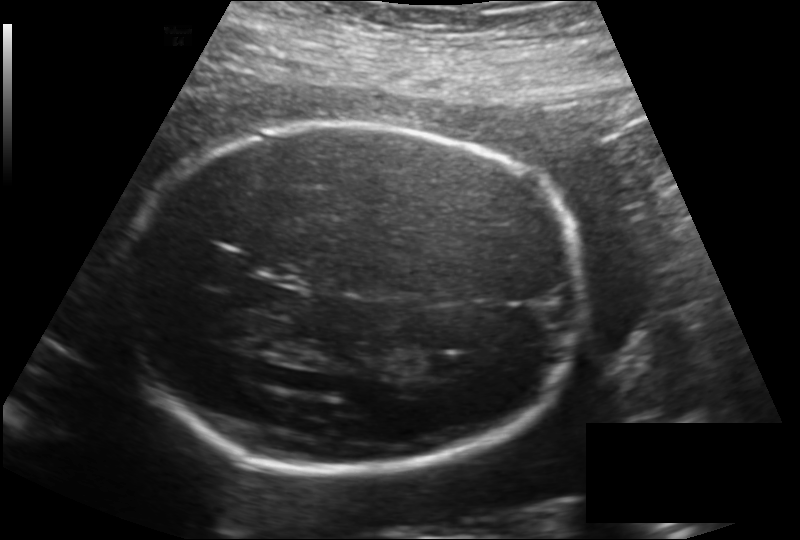
Fetal head ultrasound. Image width: 149.9 mm. Locate the fetal head.

Head: [122,125,585,475]